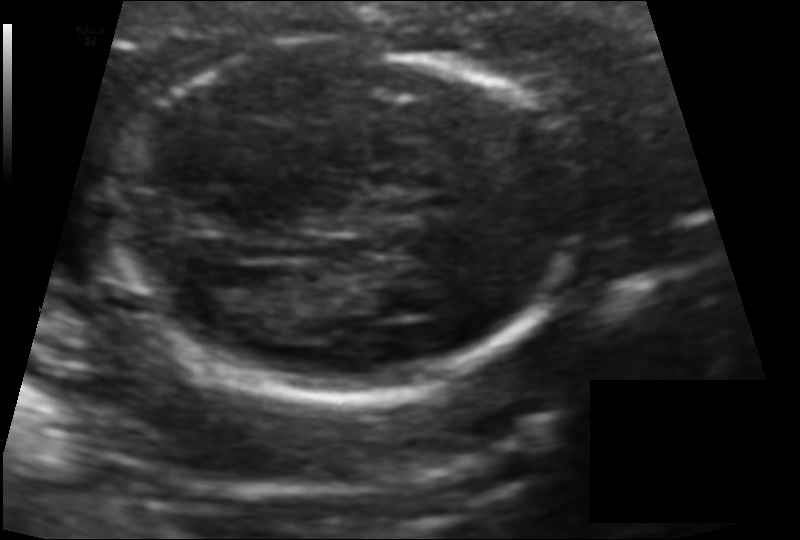
Estimate the fetal head circumference from this 2D ultrasound.

Head circumference: 135.1 mm (image width 81.1 mm).